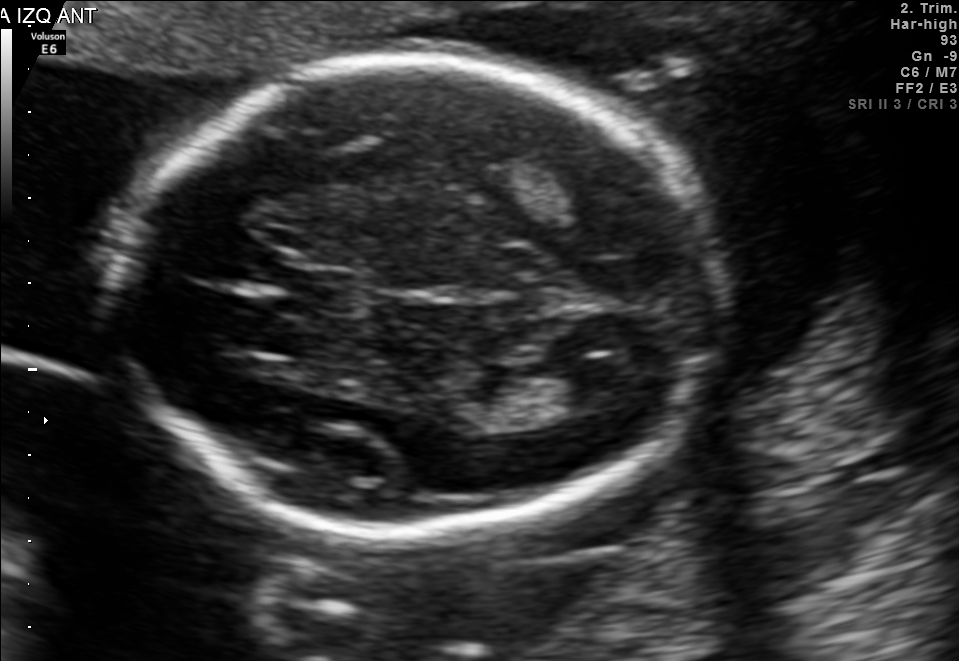
Fetal brain, trans-thalamic plane. Locate the cavum septum pellucidum.

CSP: [282,269,352,313]